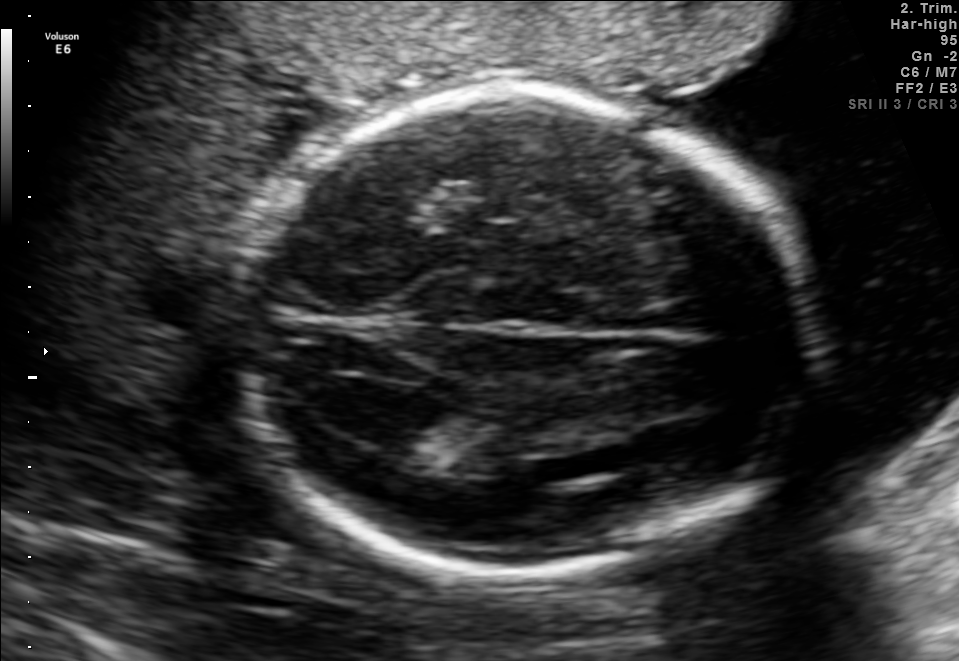
Fetal brain, trans-ventricular plane. Locate the lateral ventricle.

Lateral ventricle: [320,359,448,462]